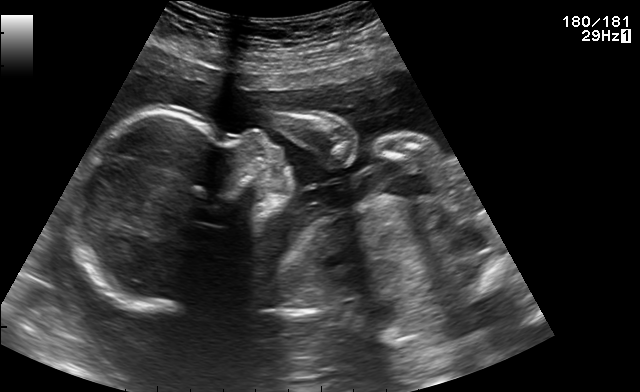
This is a 2D ultrasound frame. Does it show fetal abdomen, fetal brain, fetal femur, fetal thorax, maternal cervix, or other? If it's fetal brain and one of the three standard brain planes (trans-thalamic, trans-cerebellum, trans-ventricular), name which.

Other